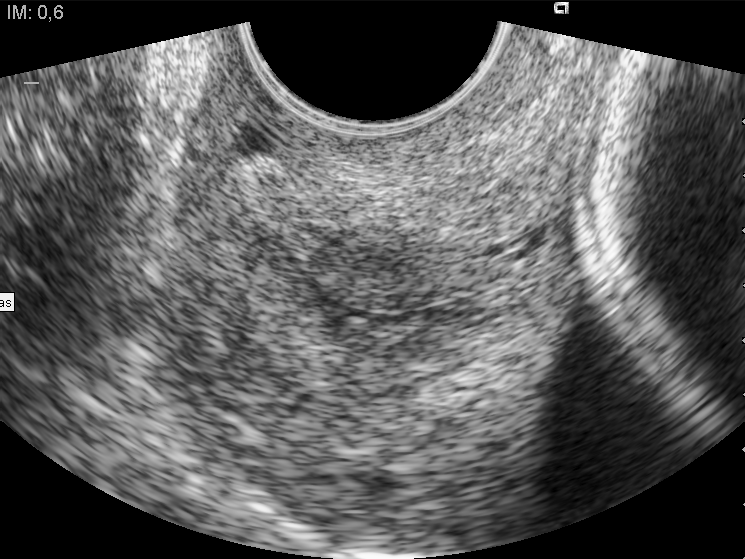
Which standard ultrasound plane is shown: fetal abdomen, fetal brain, fetal femur, fetal thorax, maternal cervix, or other? If it's fetal brain and one of the three standard brain planes (trans-thalamic, trans-cerebellum, trans-ventricular), name which.

Maternal cervix